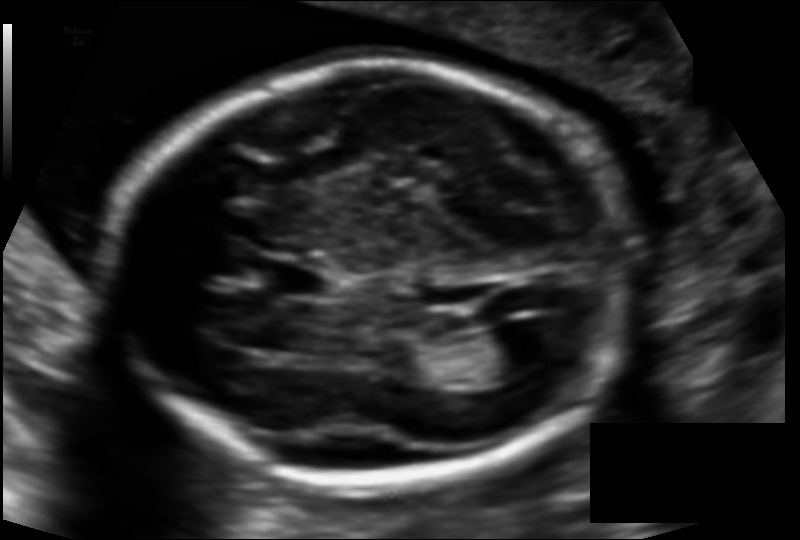
Fetal head ultrasound. Image width: 96.7 mm. Locate the lateral ventricle.

Lateral ventricle: [467,318,554,385]